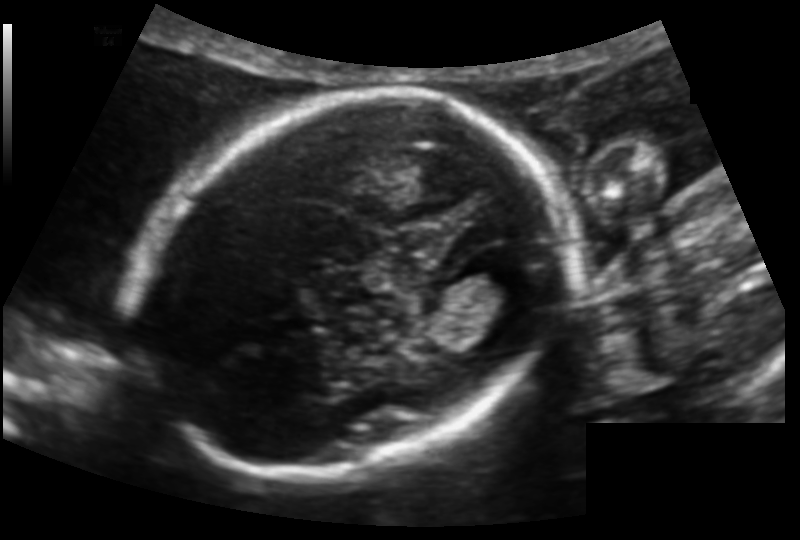
In this fetal head ultrasound, give the bounding box of the lateral ventricle. Image width: 98.5 mm.

[455,242,531,317]